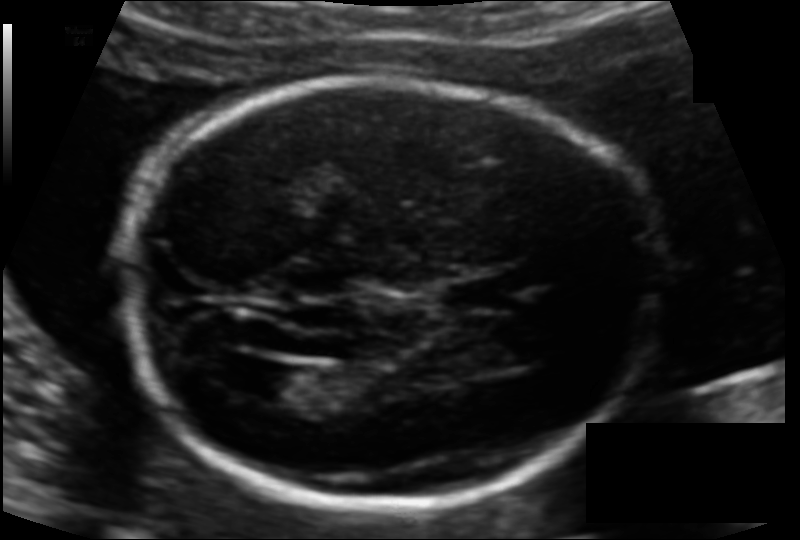
What is the fetal head circumference? Image width is 90.3 mm.

176.2 mm